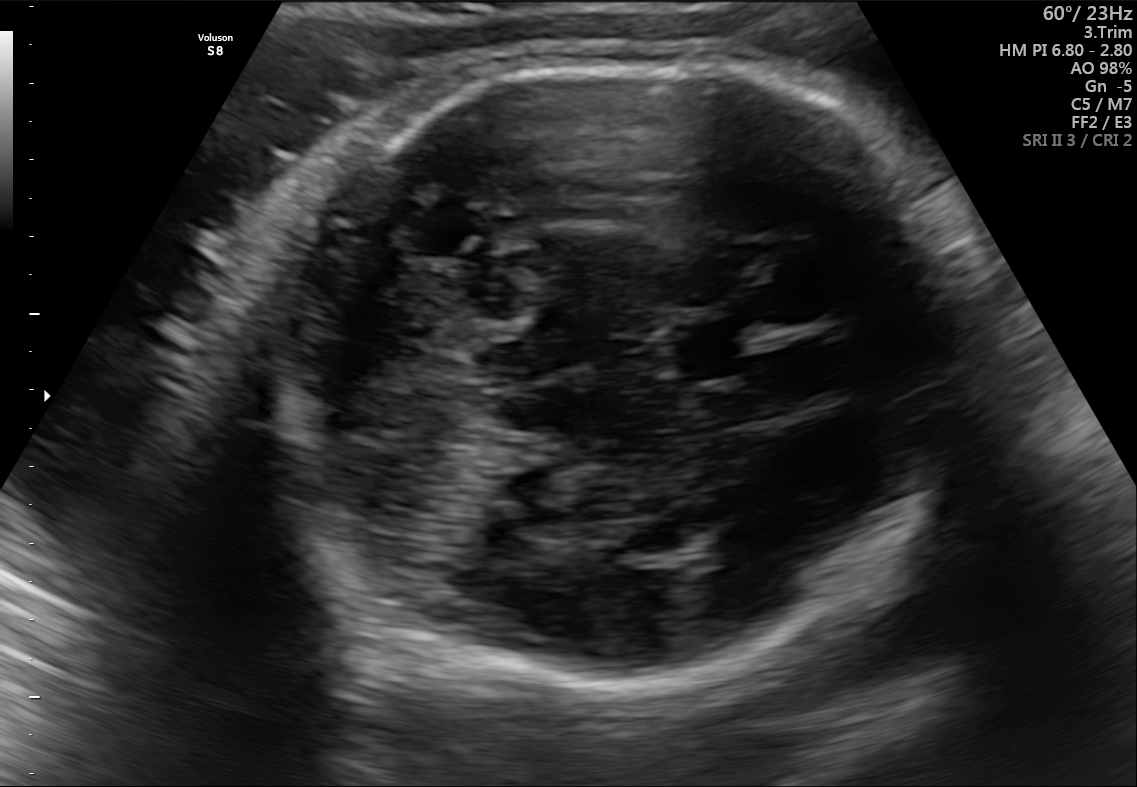
Fetal brain, trans-cerebellum plane. Locate the fetal head.

Head: [263,58,964,681]